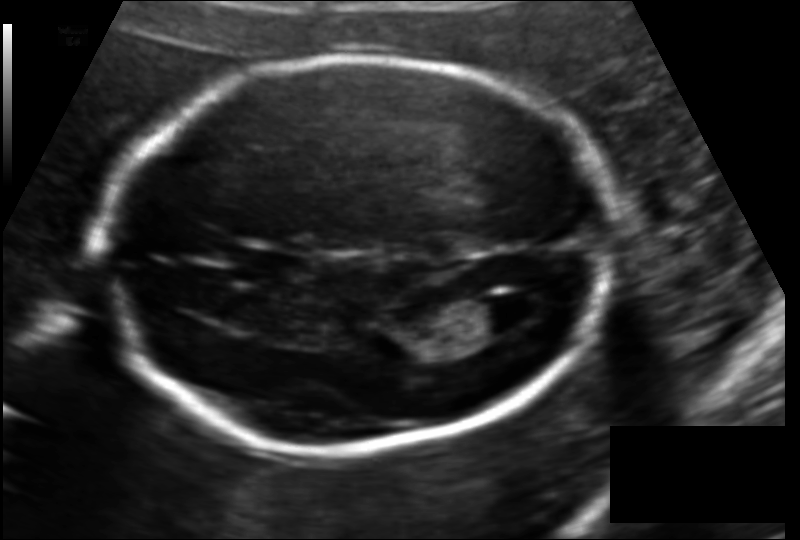
Fetal head ultrasound. Image width: 101.5 mm. Where is the lateral ventricle?

Lateral ventricle bounding box: [459,292,520,344]